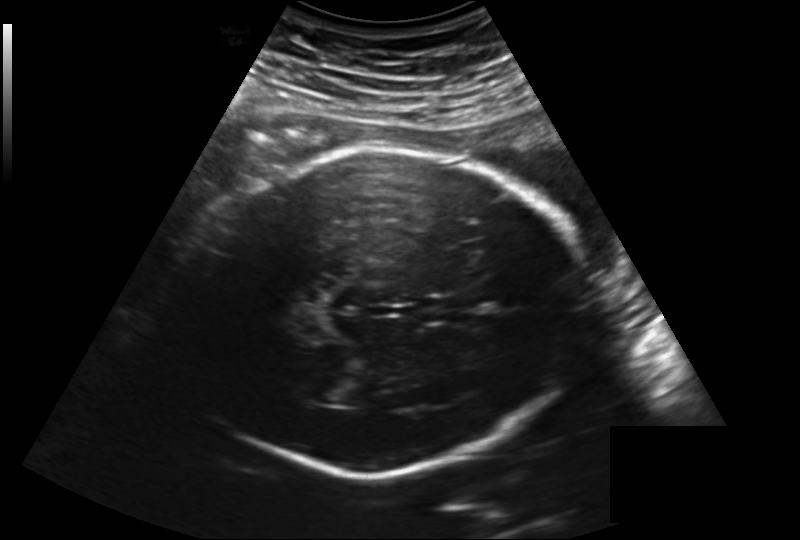
Fetal head ultrasound. Image width: 175.2 mm. Where is the fetal head?

Head bounding box: [174,147,587,476]